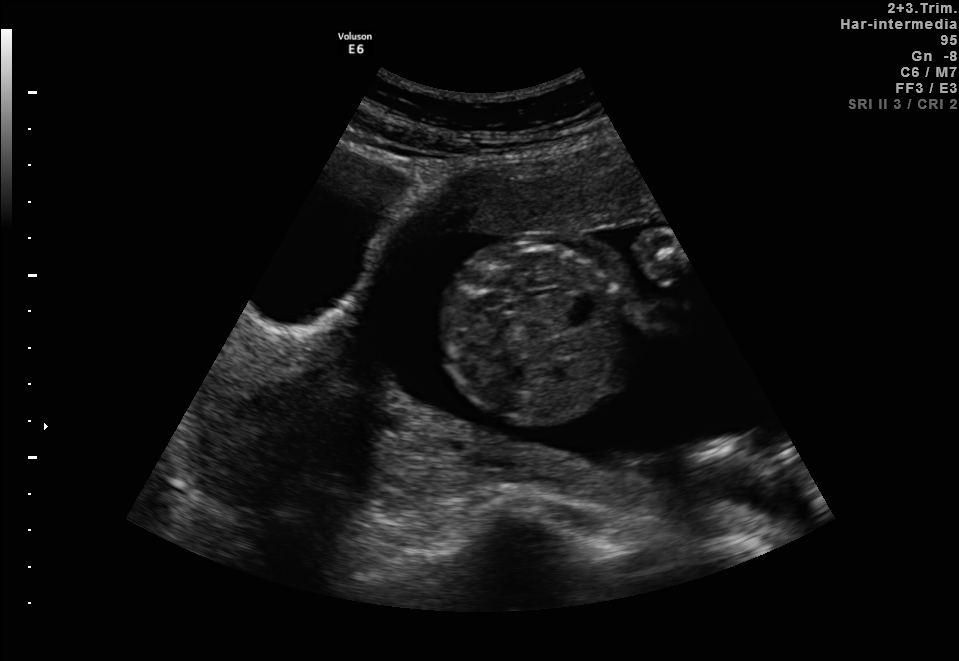
Which standard ultrasound plane is shown: fetal abdomen, fetal brain, fetal femur, fetal thorax, maternal cervix, or other? If it's fetal brain and one of the three standard brain planes (trans-thalamic, trans-cerebellum, trans-ventricular), name which.

Fetal abdomen